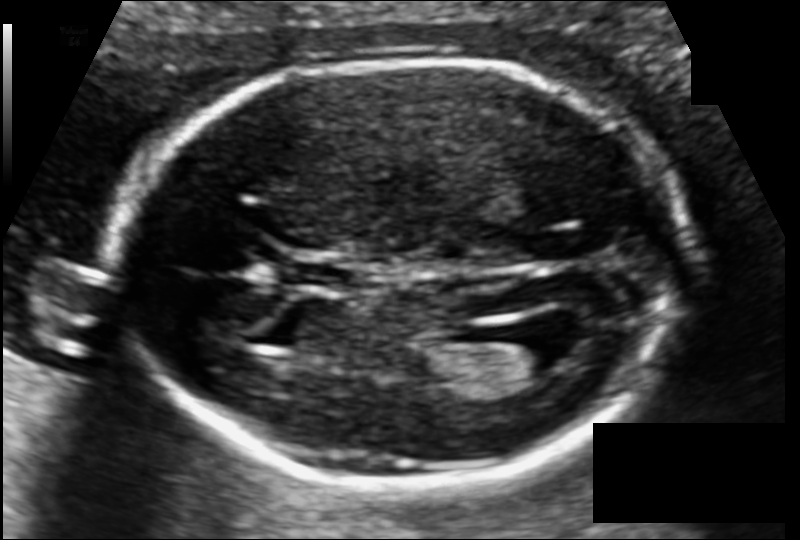
Fetal head ultrasound. Image width: 82.9 mm. Locate the lateral ventricle.

Lateral ventricle: [493,311,590,388]